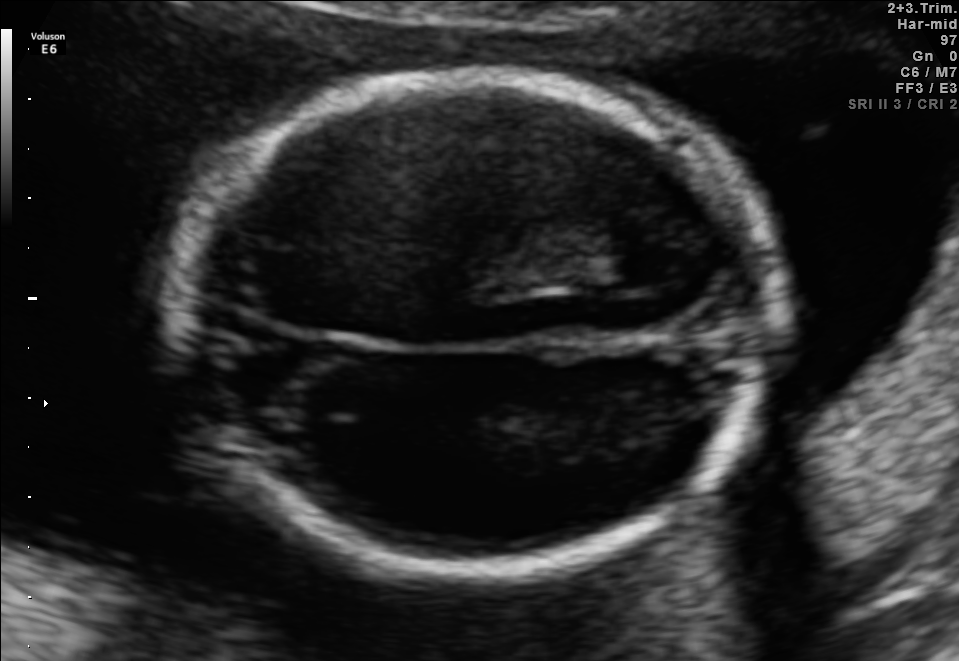
Fetal brain, trans-thalamic plane. Give [x1,y1,x2,y2] bounding boxes for each visible structure among: fetal head, CSP, LV.

Head: [172,76,777,569]